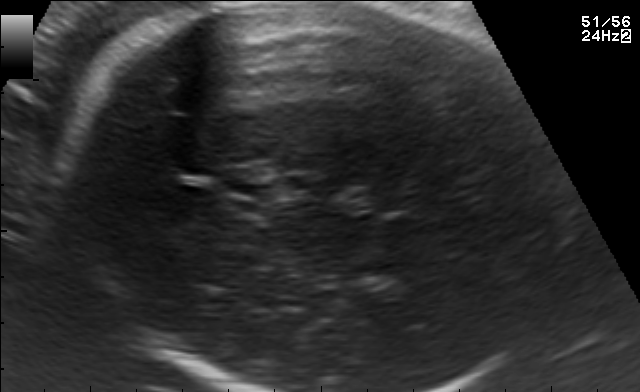
In this fetal brain, trans-thalamic plane, give bounding boxes for the head outline, cavum septum pellucidum (CSP), and lateral ventricle (LV), where visible.

Head: [69,4,553,391]